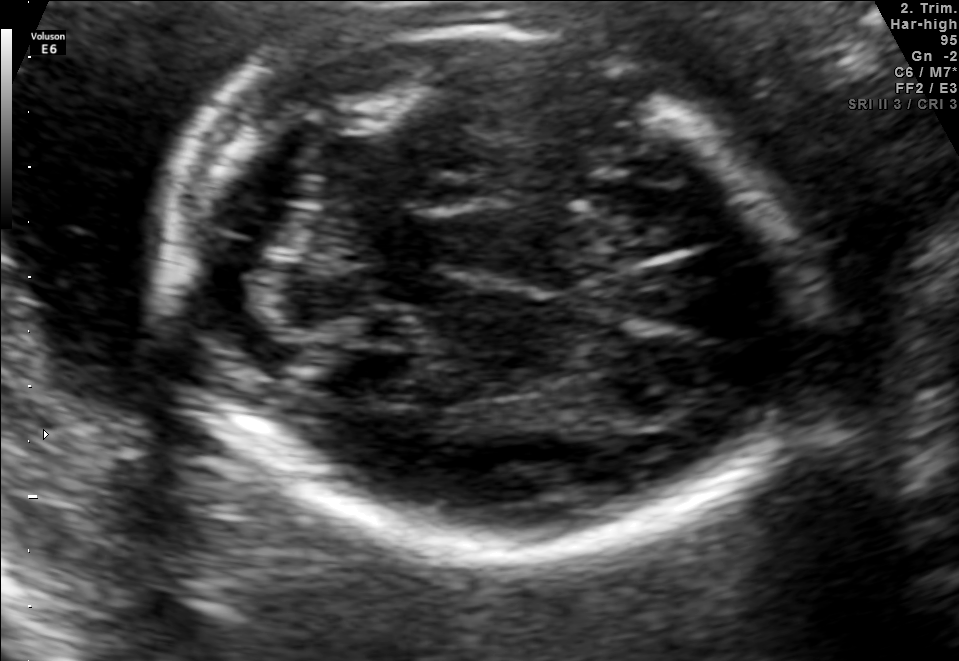
Fetal brain, trans-cerebellum plane. Locate the fetal head and, if visible, the cavum septum pellucidum (CSP) and lateral ventricle (LV). Give bounding boxes as [x1,y1,x2,y2].

Head: [159,20,792,557]